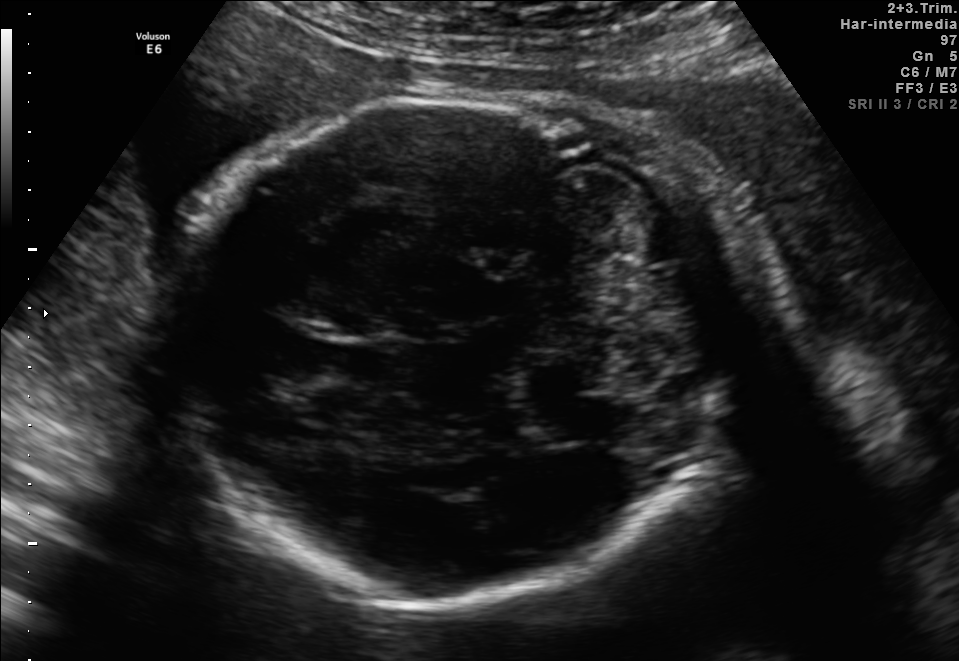
In this fetal brain, trans-cerebellum plane, give bounding boxes for the head outline, cavum septum pellucidum (CSP), and lateral ventricle (LV), where visible.

Head: [166,91,777,596]